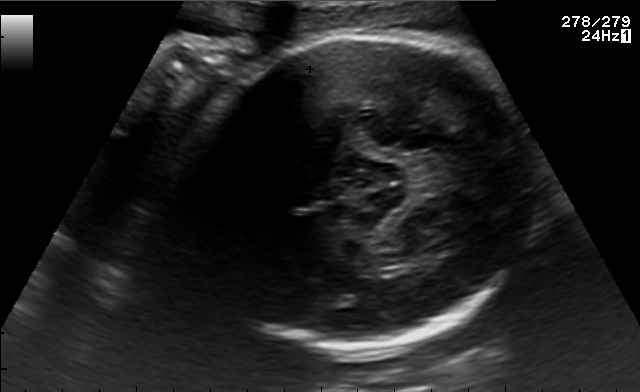
Fetal brain, trans-thalamic plane. Where is the fetal head?

Head bounding box: [182,35,541,351]